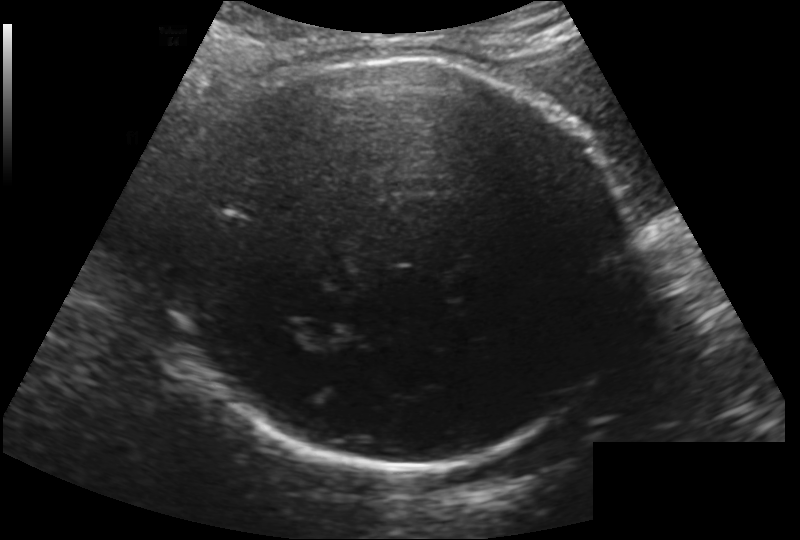
Estimate the fetal head circumference from this 2D ultrasound.

Head circumference: 284.1 mm (image width 160.1 mm).